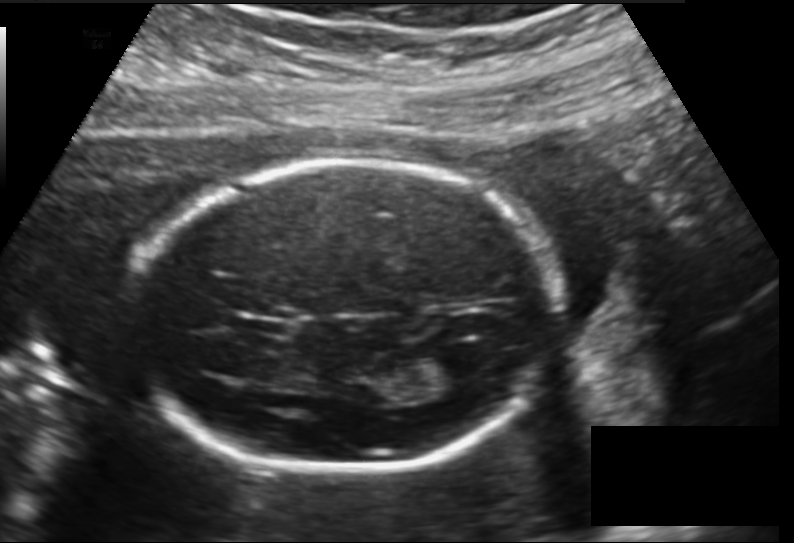
Fetal head ultrasound. Image width: 124.7 mm. Give [x1,y1,x2,y2] bounding boxes for each visible structure among: fetal head, CSP, LV.

Head: [130,160,556,472]
CSP: [243,316,287,338]
Lateral ventricle: [417,344,476,390]